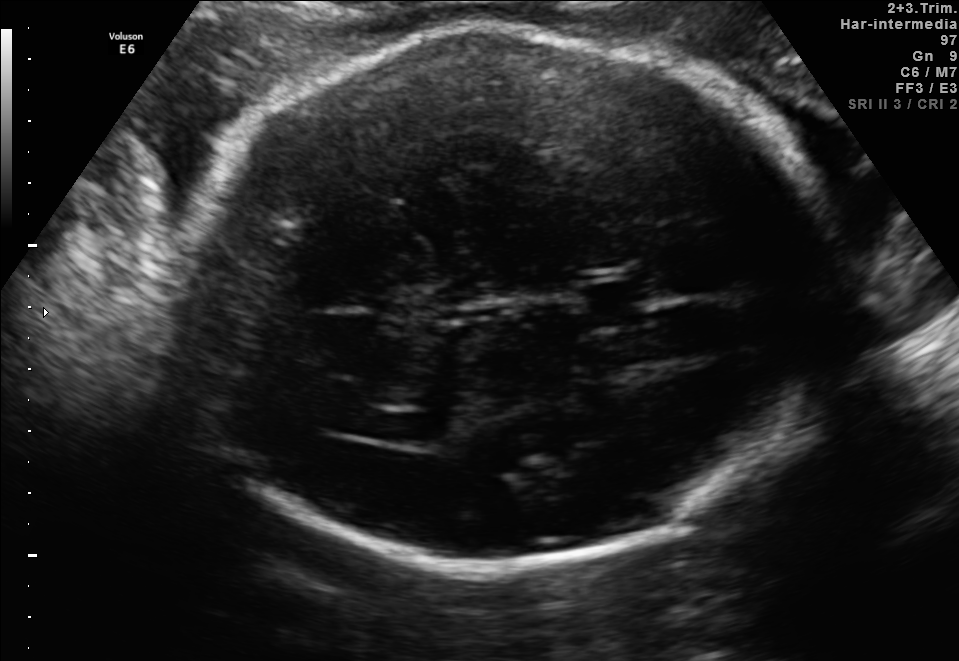
Fetal brain, trans-ventricular plane. Locate the fetal head and, if visible, the cavum septum pellucidum (CSP) and lateral ventricle (LV). Give bounding boxes as [x1,y1,x2,y2].

Head: [161,17,856,576]
CSP: [566,267,680,335]
Lateral ventricle: [379,408,461,450]